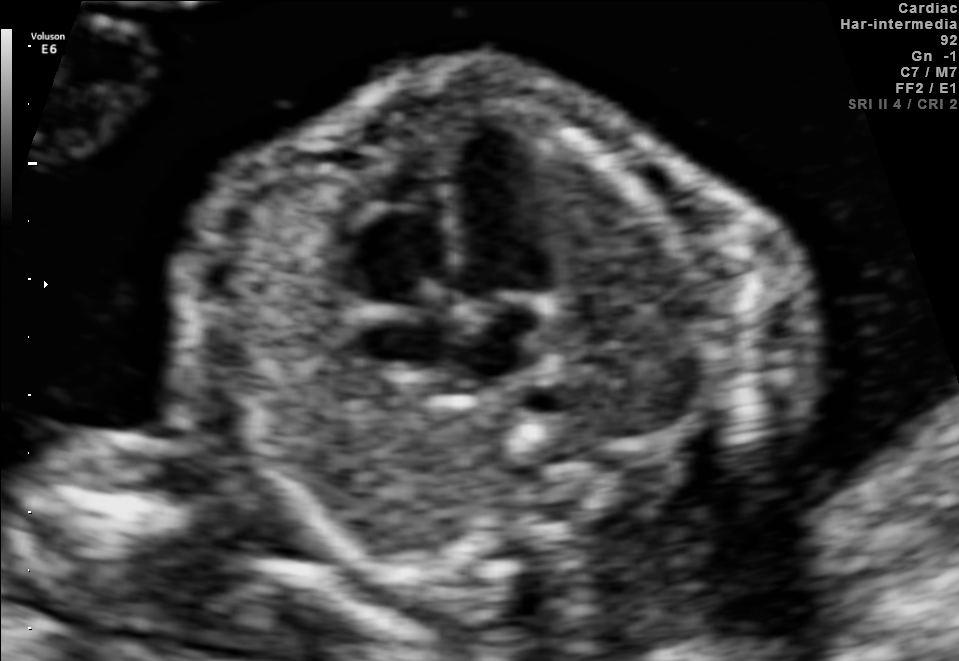
Classify this ultrasound image as one of these — fetal abdomen, fetal brain, fetal femur, fetal thorax, maternal cervix, or other. If it's fetal brain and one of the three standard brain planes (trans-thalamic, trans-cerebellum, trans-ventricular), name which.

Fetal thorax